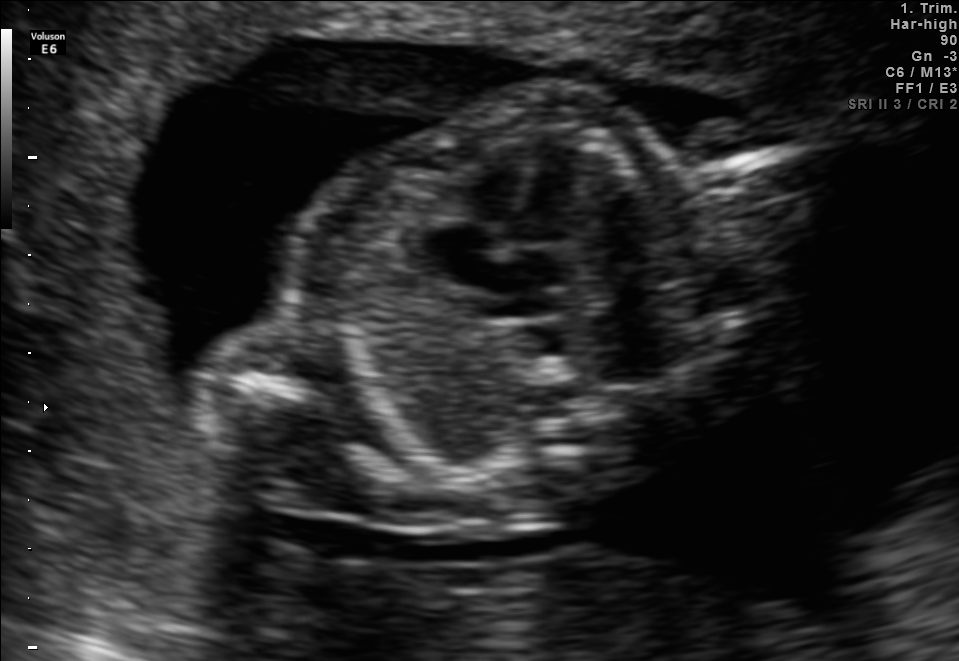
Which standard ultrasound plane is shown: fetal abdomen, fetal brain, fetal femur, fetal thorax, maternal cervix, or other? If it's fetal brain and one of the three standard brain planes (trans-thalamic, trans-cerebellum, trans-ventricular), name which.

Fetal thorax